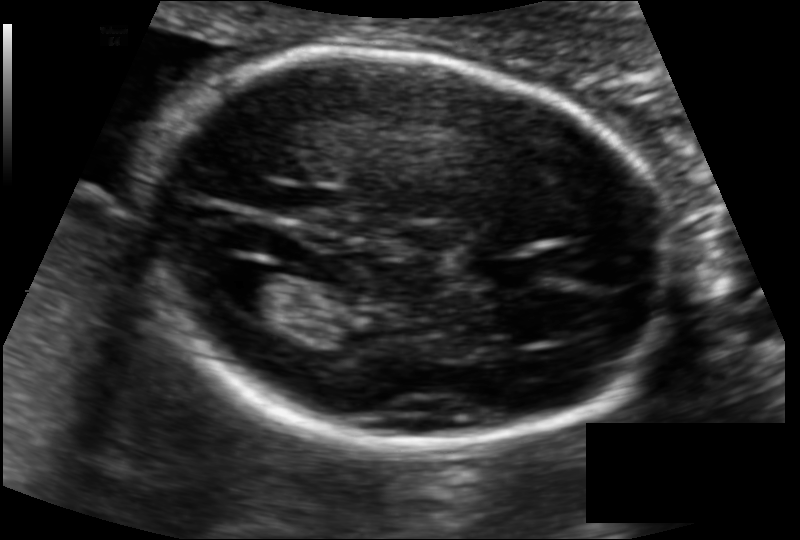
In this fetal head ultrasound, give bounding boxes for the head outline, cavum septum pellucidum (CSP), and lateral ventricle (LV), where visible. Image width: 88.0 mm.

Head: [137,55,678,451]
Lateral ventricle: [219,263,301,326]